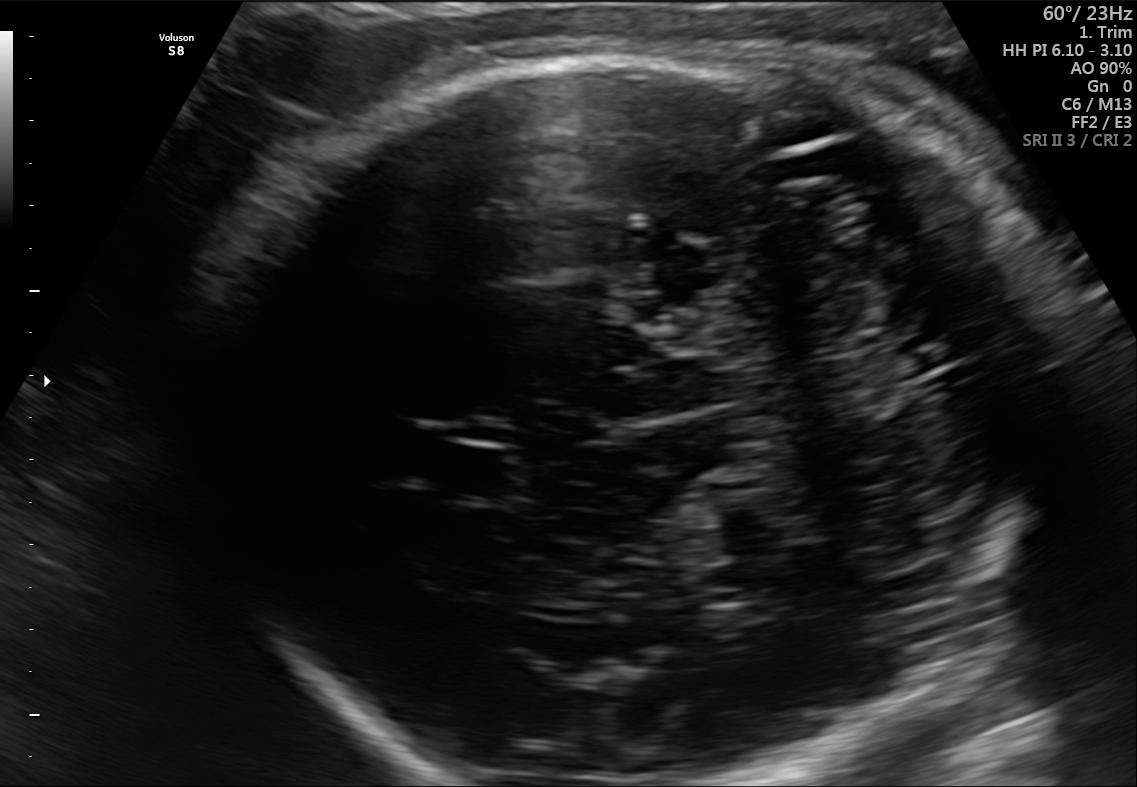
In this fetal brain, trans-cerebellum plane, give the bounding box of the cavum septum pellucidum.

[418,432,531,512]